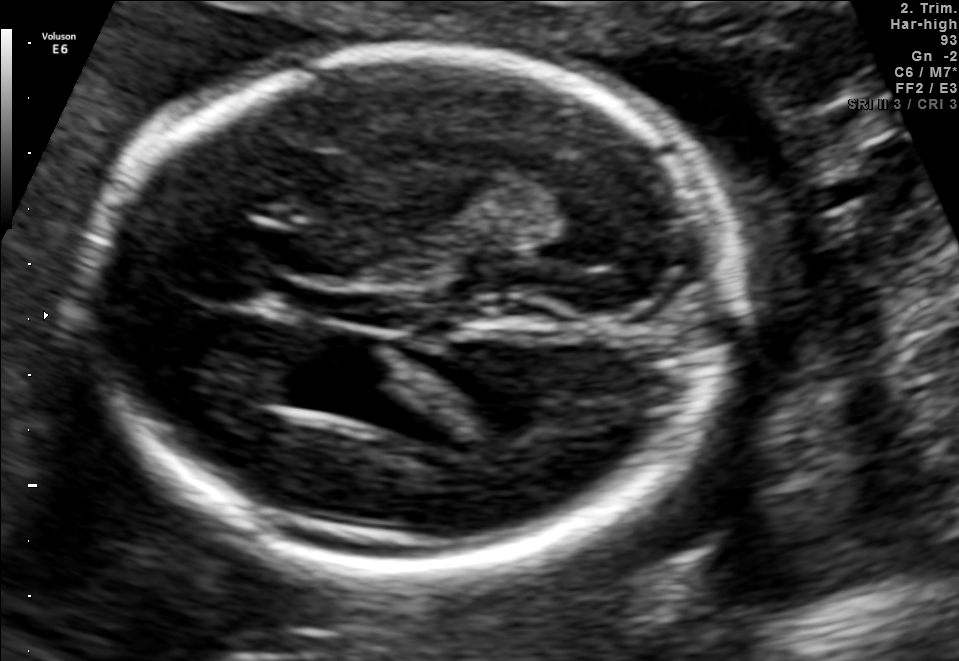
Fetal brain, trans-thalamic plane. Where is the fetal head?

Head bounding box: [88,49,721,568]